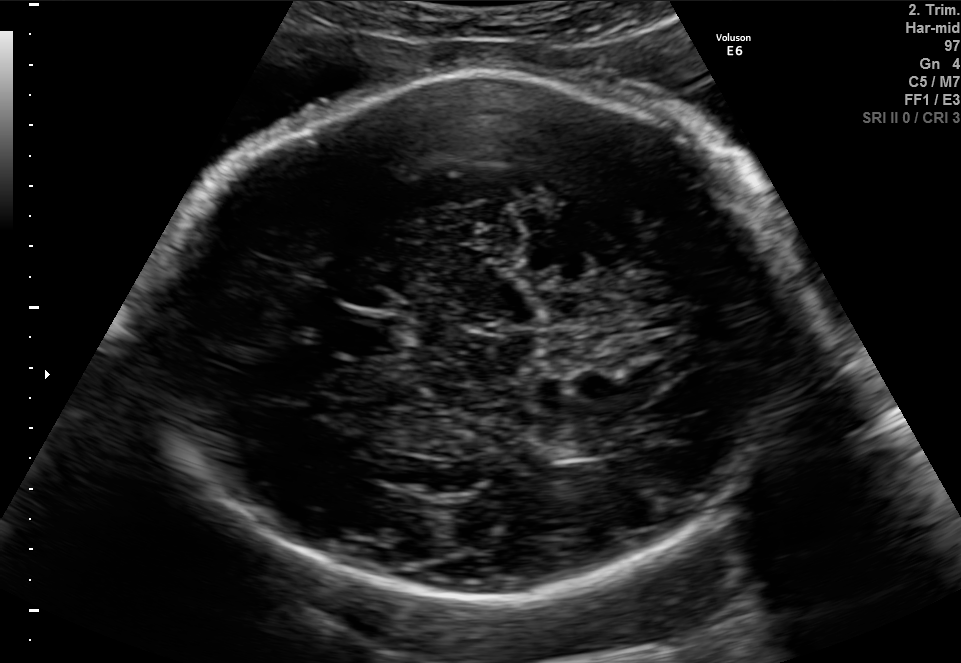
In this fetal brain, trans-thalamic plane, give the bounding box of the fetal head.

[153,71,814,594]